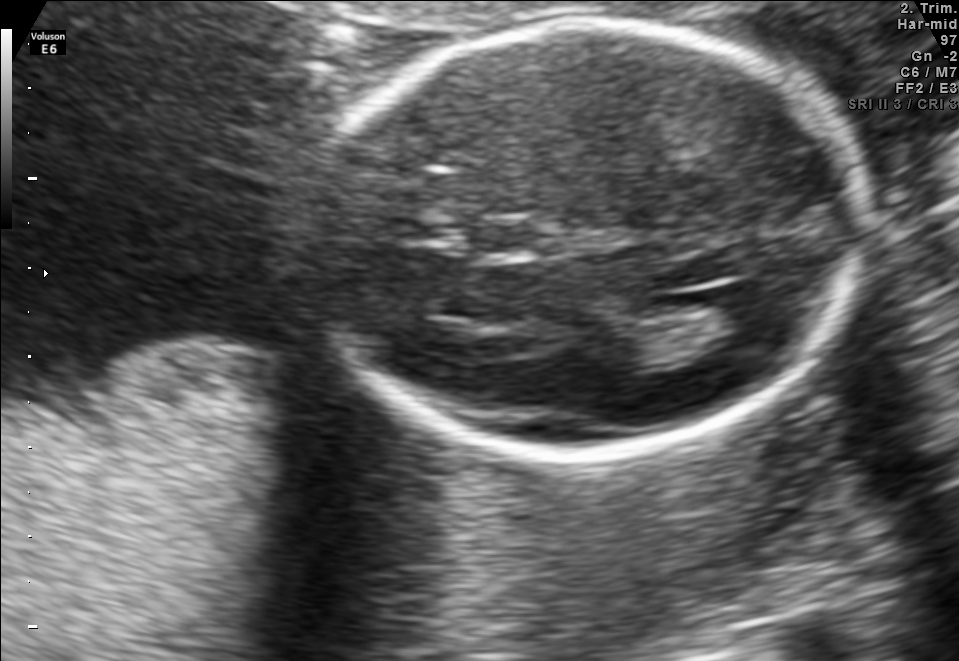
Fetal brain, trans-ventricular plane. Where is the fetal head?

Head bounding box: [305,15,874,462]